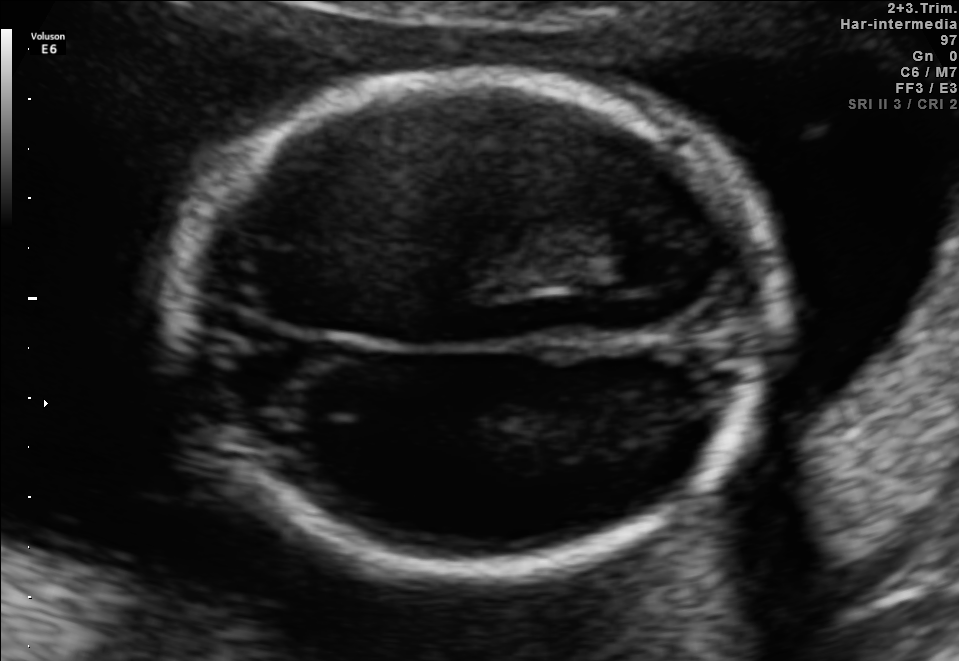
Identify the standard plane in this ultrasound image: fetal abdomen, fetal brain, fetal femur, fetal thorax, maternal cervix, or other. If it's fetal brain and one of the three standard brain planes (trans-thalamic, trans-cerebellum, trans-ventricular), name which.

Fetal brain (trans-thalamic plane)